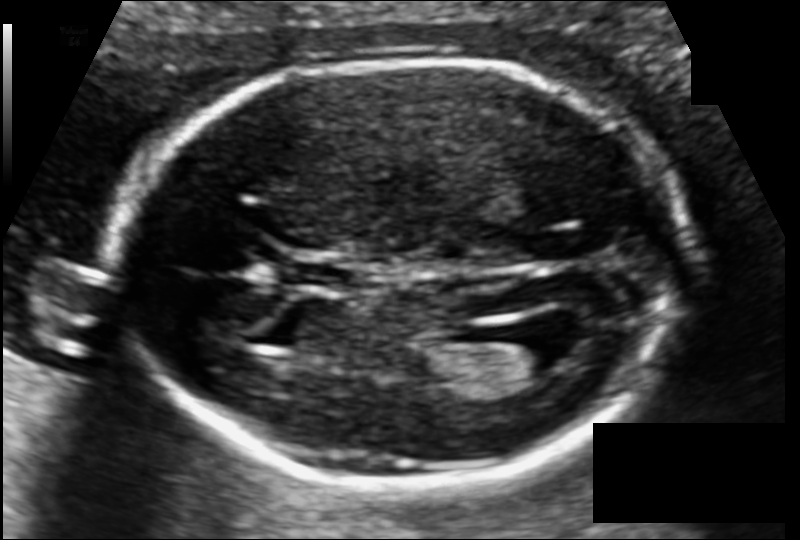
Fetal head ultrasound. Image width: 82.9 mm. Locate the fetal head.

Head: [115,60,683,484]